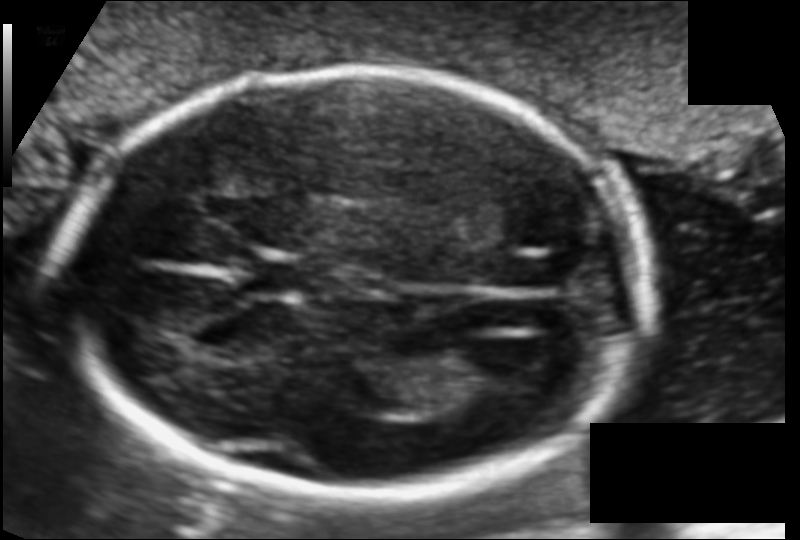
In this fetal head ultrasound, give the bounding box of the fetal head. Image width: 87.9 mm.

[69,69,644,495]